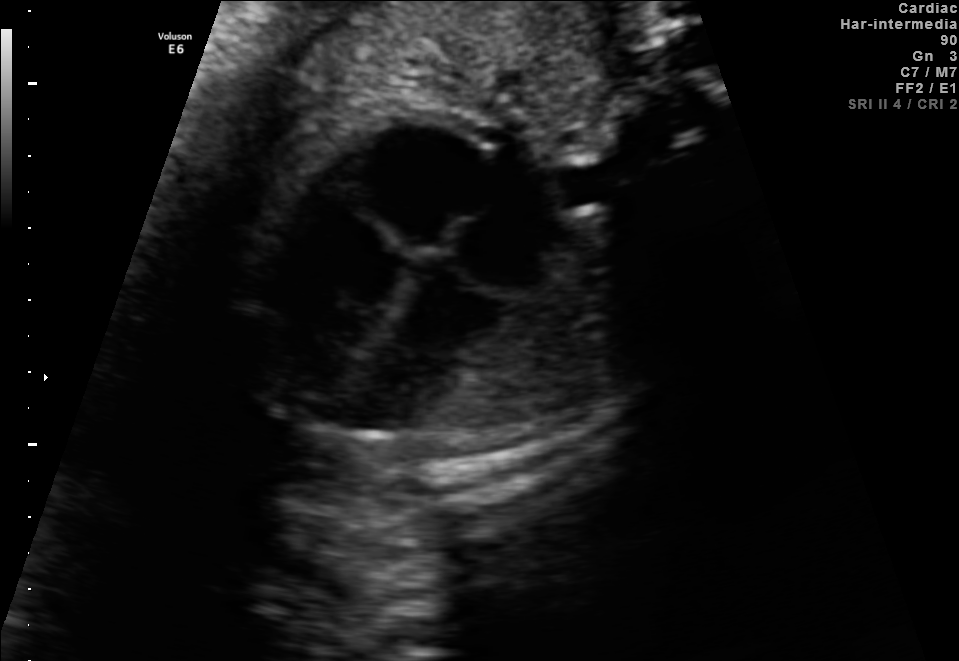
This is a 2D ultrasound frame. Does it show fetal abdomen, fetal brain, fetal femur, fetal thorax, maternal cervix, or other? If it's fetal brain and one of the three standard brain planes (trans-thalamic, trans-cerebellum, trans-ventricular), name which.

Fetal thorax